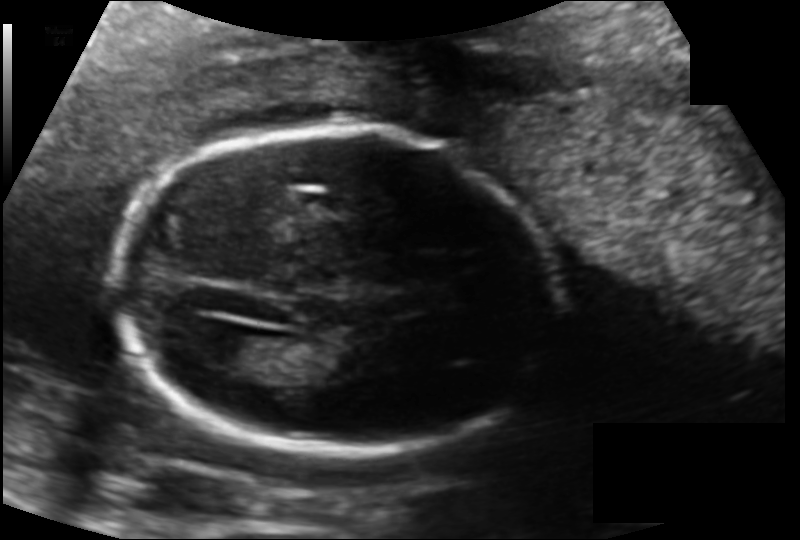
Fetal head ultrasound. Image width: 107.0 mm. Locate the fetal head and, if visible, the cavum septum pellucidum (CSP) and lateral ventricle (LV). Give bounding boxes as [x1,y1,x2,y2].

Head: [115,127,556,453]
Lateral ventricle: [197,329,267,375]